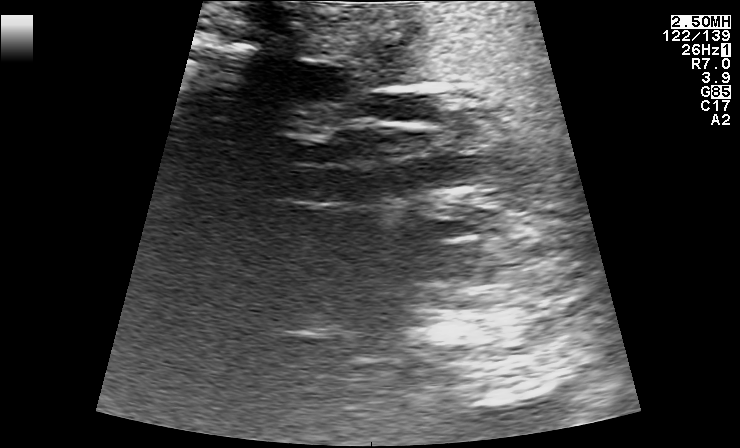
This is a 2D ultrasound frame. Does it show fetal abdomen, fetal brain, fetal femur, fetal thorax, maternal cervix, or other? If it's fetal brain and one of the three standard brain planes (trans-thalamic, trans-cerebellum, trans-ventricular), name which.

Other